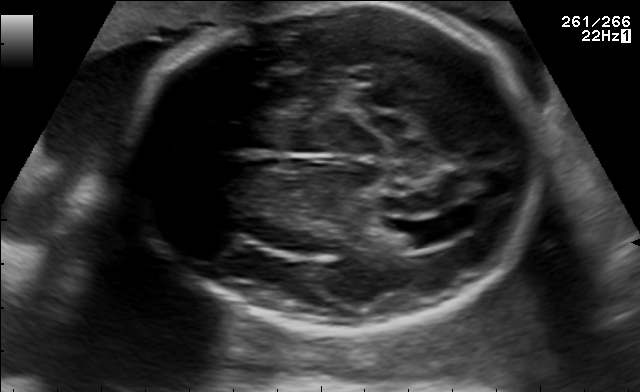
Fetal brain, trans-ventricular plane. Where is the lateral ventricle?

Lateral ventricle bounding box: [392,211,465,256]